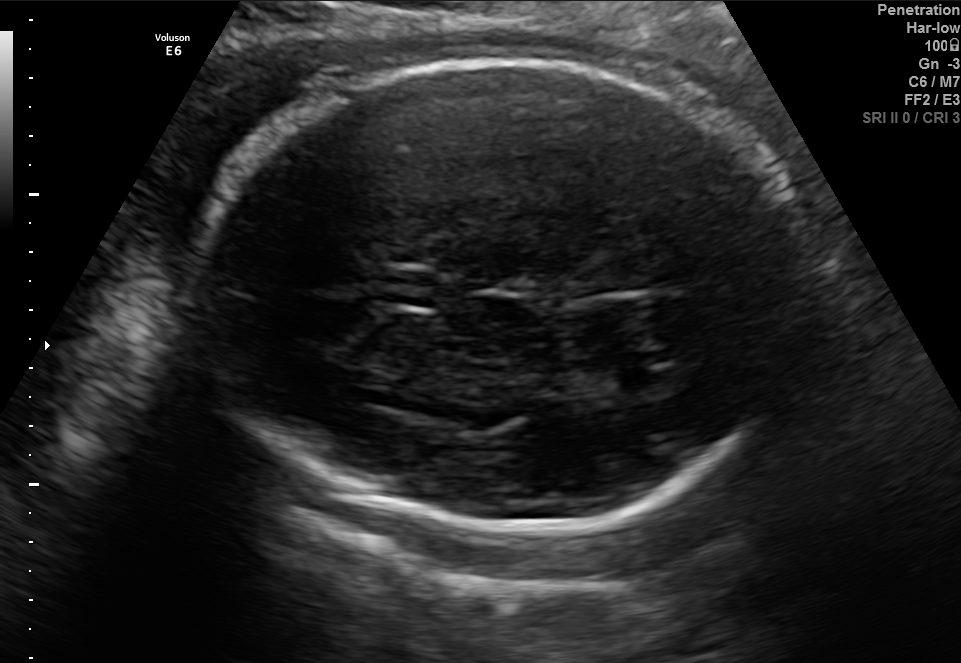
Fetal brain, trans-thalamic plane. Locate the fetal head and, if visible, the cavum septum pellucidum (CSP) and lateral ventricle (LV). Give bounding boxes as [x1,y1,x2,y2].

Head: [192,59,821,532]